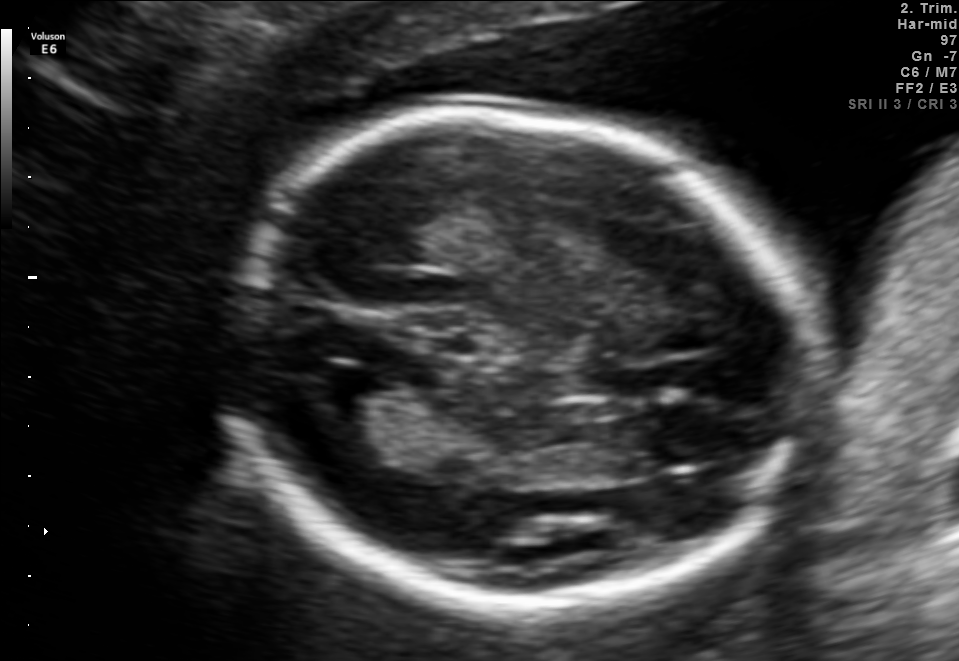
In this fetal brain, trans-thalamic plane, give bounding boxes for the head outline, cavum septum pellucidum (CSP), and lateral ventricle (LV), where visible.

Head: [218,113,815,600]
Lateral ventricle: [294,346,395,434]